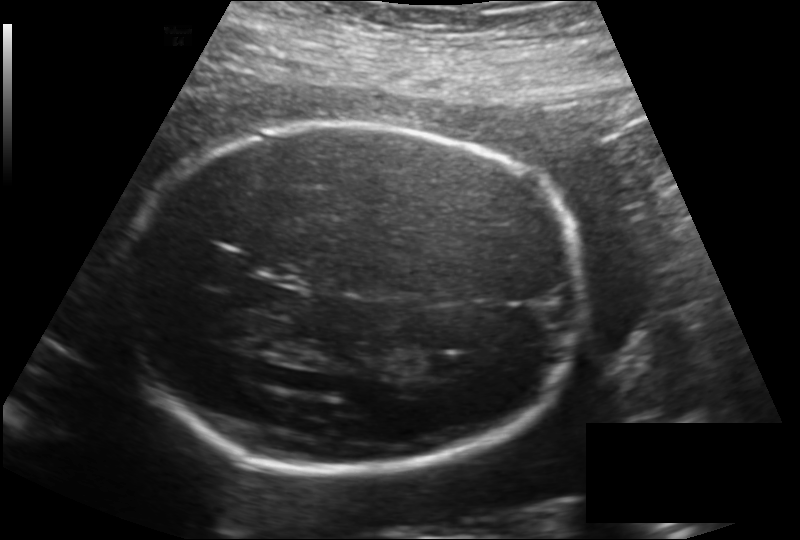
In this fetal head ultrasound, give bounding boxes for the head outline, cavum septum pellucidum (CSP), and lateral ventricle (LV), where visible. Image width: 149.9 mm.

Head: [122,125,585,475]
CSP: [242,278,306,322]
Lateral ventricle: [426,353,472,379]